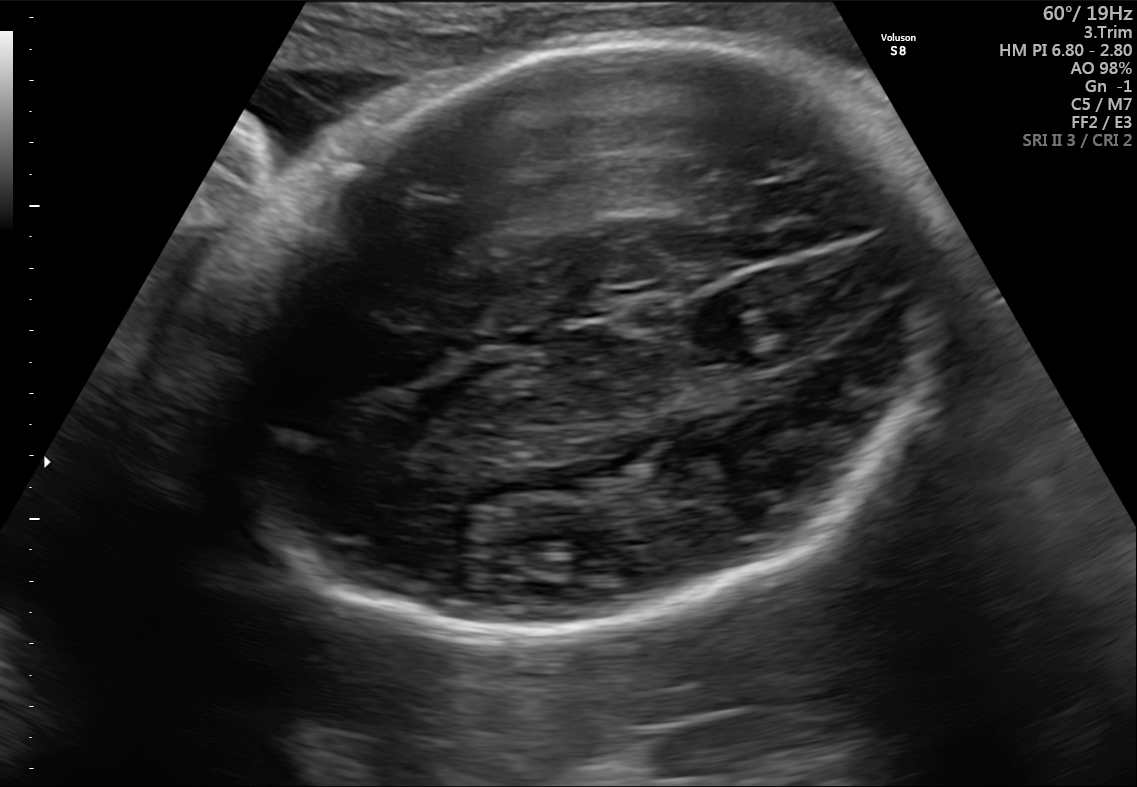
In this fetal brain, trans-thalamic plane, give the bounding box of the fetal head.

[210,42,967,641]